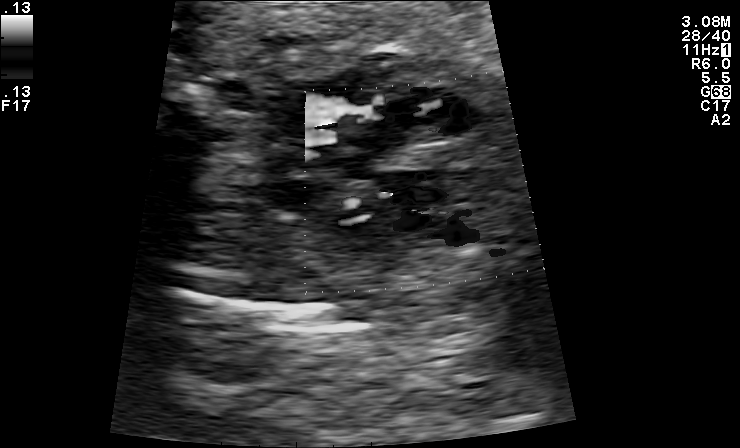
This is a 2D ultrasound frame. Does it show fetal abdomen, fetal brain, fetal femur, fetal thorax, maternal cervix, or other? If it's fetal brain and one of the three standard brain planes (trans-thalamic, trans-cerebellum, trans-ventricular), name which.

Other